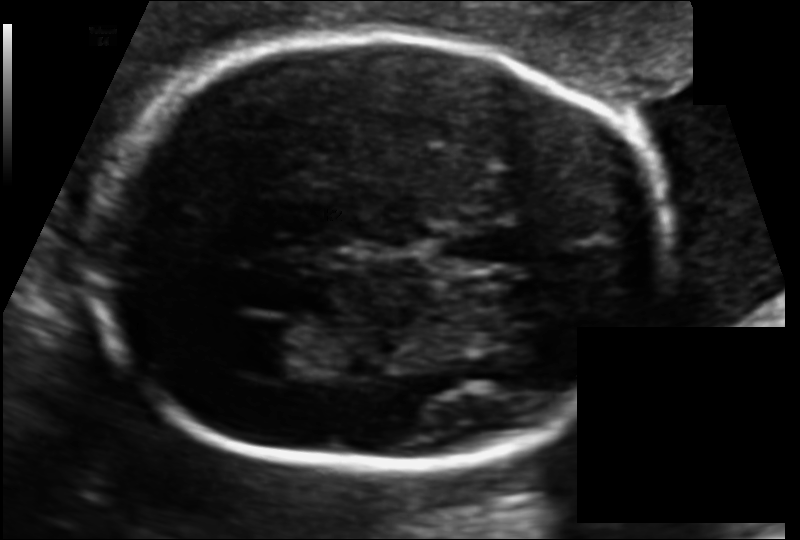
Fetal head ultrasound. Image width: 89.0 mm. Locate the fetal head and, if visible, the cavum septum pellucidum (CSP) and lateral ventricle (LV). Give bounding boxes as [x1,y1,x2,y2].

Head: [88,37,679,469]
CSP: [440,216,530,272]
Lateral ventricle: [224,317,316,381]